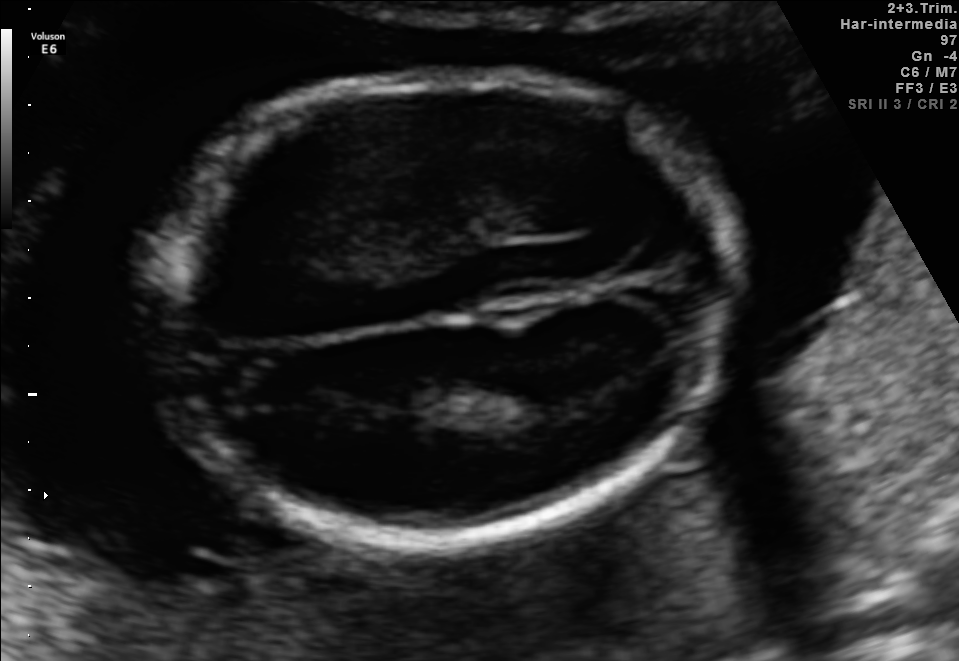
In this fetal brain, trans-thalamic plane, give bounding boxes for the head outline, cavum septum pellucidum (CSP), and lateral ventricle (LV), where visible.

Head: [150,76,735,547]